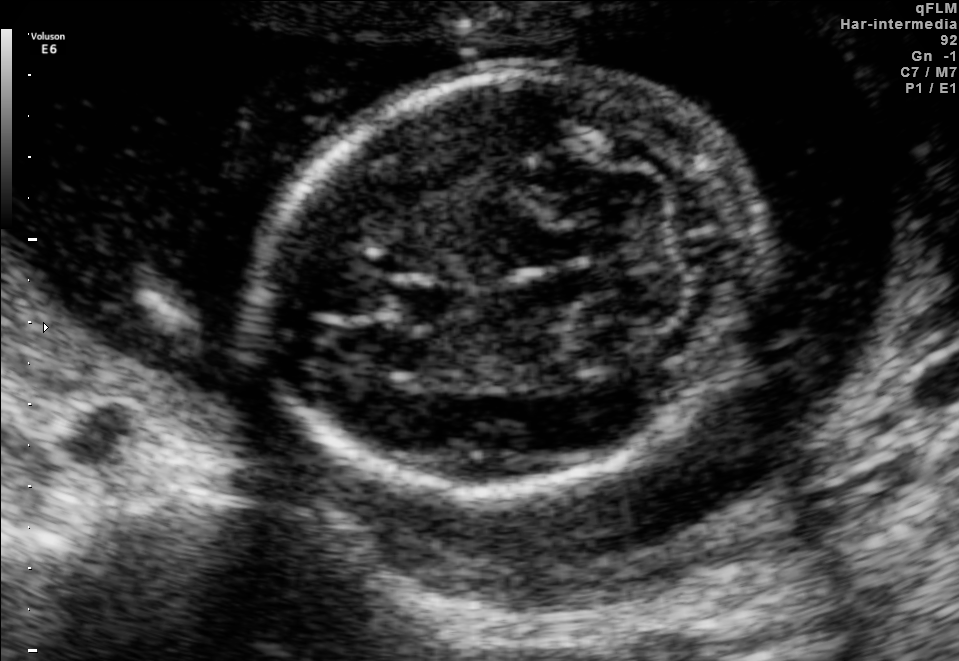
Fetal brain, trans-cerebellum plane. Locate the fetal head and, if visible, the cavum septum pellucidum (CSP) and lateral ventricle (LV). Give bounding boxes as [x1,y1,x2,y2].

Head: [264,66,755,497]
CSP: [395,279,469,325]